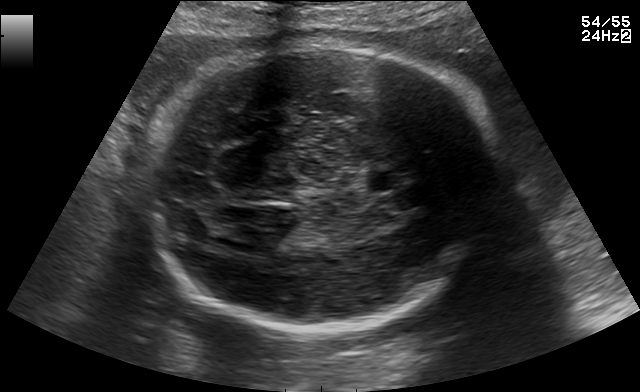
Fetal brain, trans-thalamic plane. Give [x1,y1,x2,y2] bounding boxes for each visible structure among: fetal head, CSP, LV.

Head: [138,46,507,325]
CSP: [365,166,407,194]